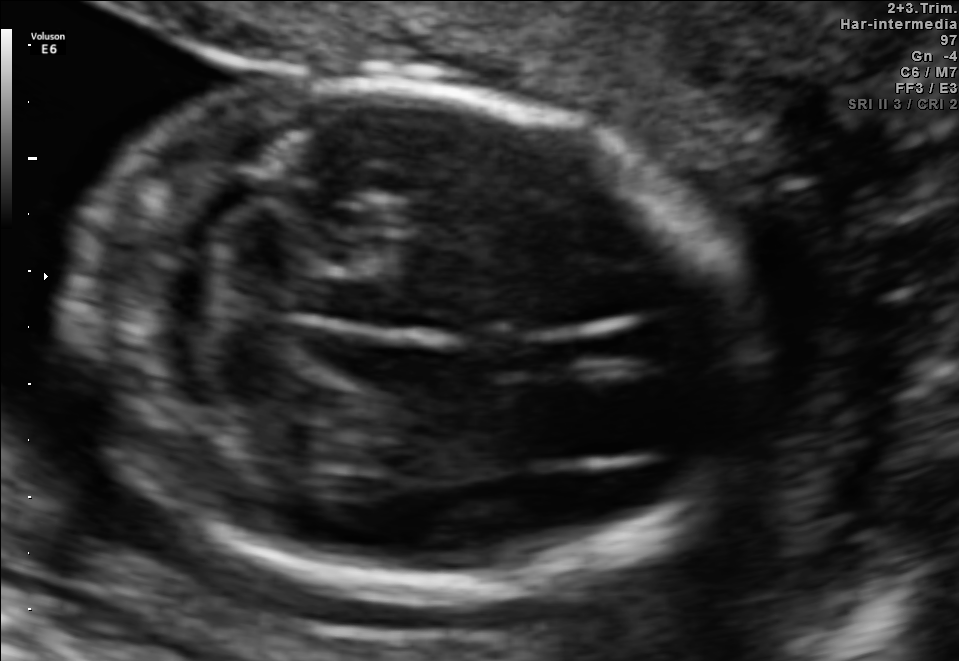
Fetal brain, trans-cerebellum plane. Where is the cavum septum pellucidum?

CSP bounding box: [478,330,581,381]